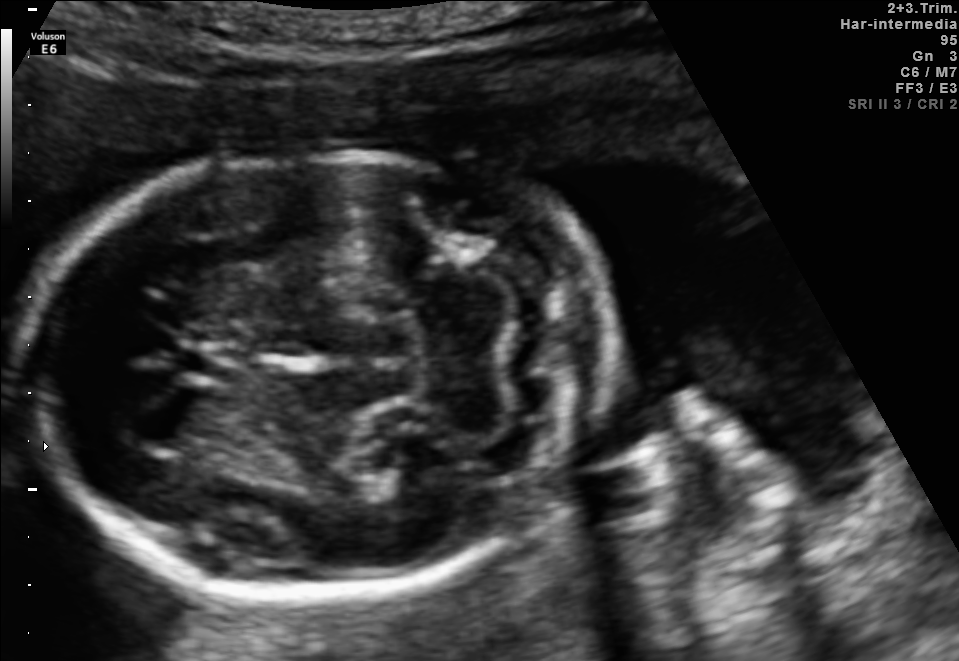
Fetal brain, trans-cerebellum plane. Locate the cavum septum pellucidum.

CSP: [177,342,243,385]